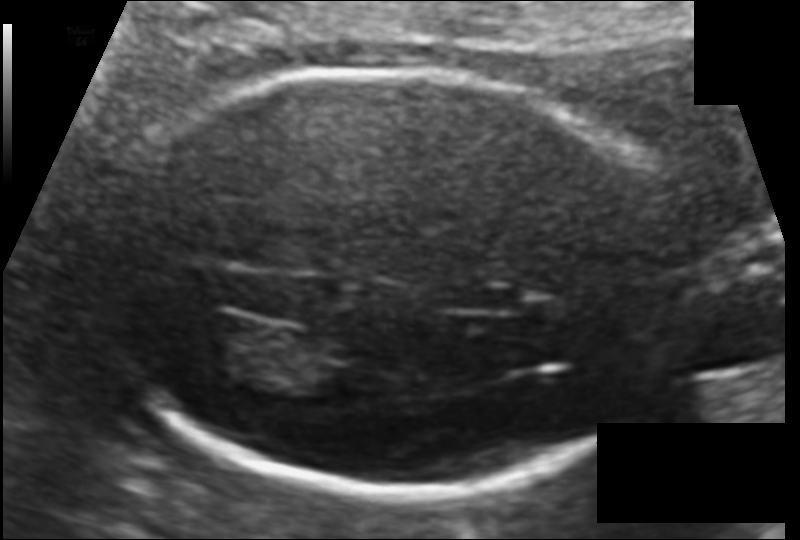
Fetal head ultrasound. Image width: 82.9 mm. Locate the fetal head.

Head: [103,73,687,490]